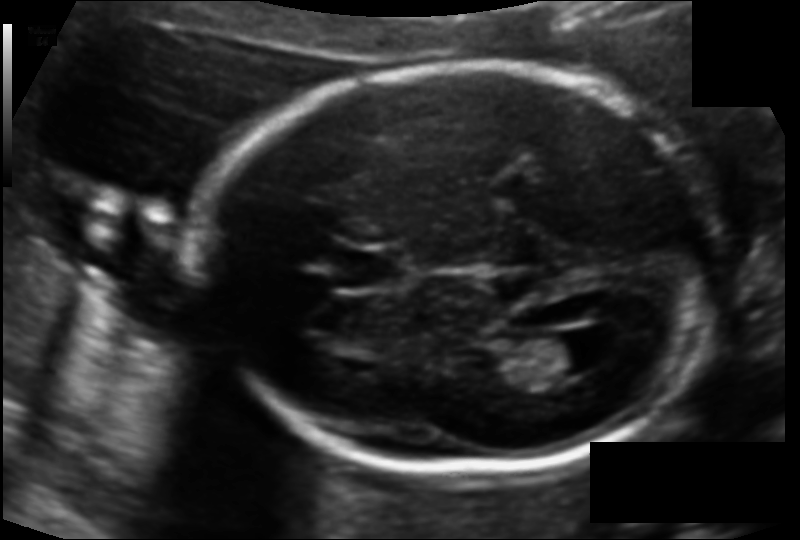
Fetal head ultrasound. Image width: 94.2 mm. Locate the lateral ventricle.

Lateral ventricle: [524,325,609,384]